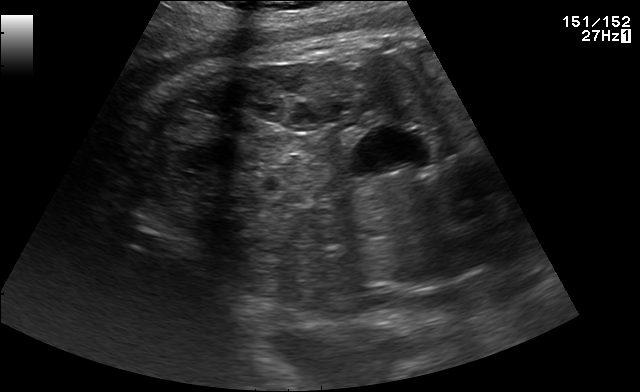
This is a 2D ultrasound frame. Does it show fetal abdomen, fetal brain, fetal femur, fetal thorax, maternal cervix, or other? If it's fetal brain and one of the three standard brain planes (trans-thalamic, trans-cerebellum, trans-ventricular), name which.

Other